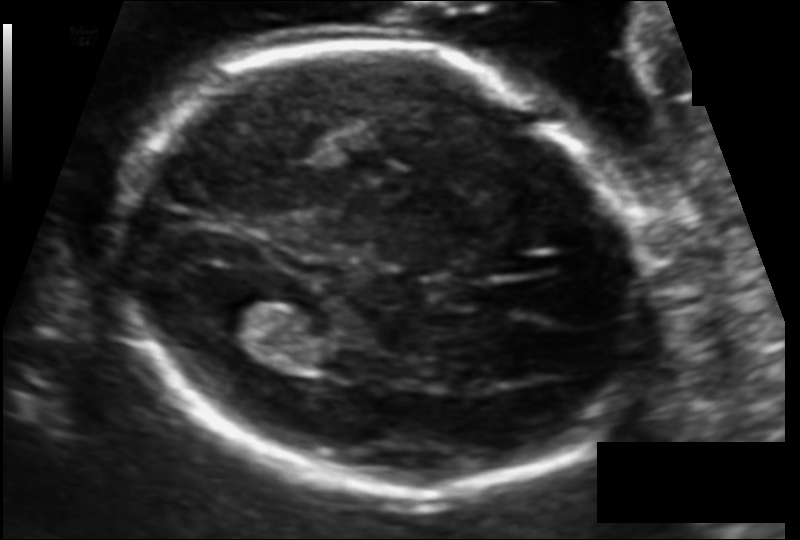
From this fetal ultrasound, estimate the head circumference (image width 92.8 mm).

Head circumference: 184.3 mm.